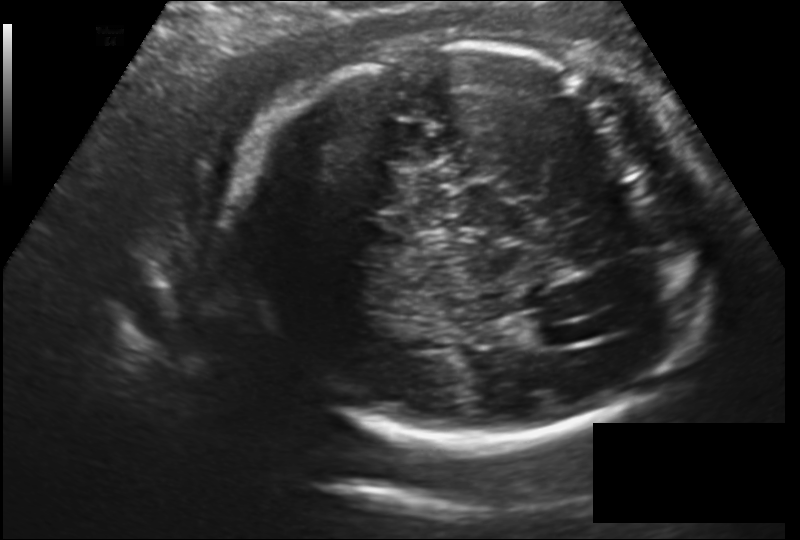
Estimate the fetal head circumference from this 2D ultrasound.

Head circumference: 250.6 mm (image width 142.0 mm).